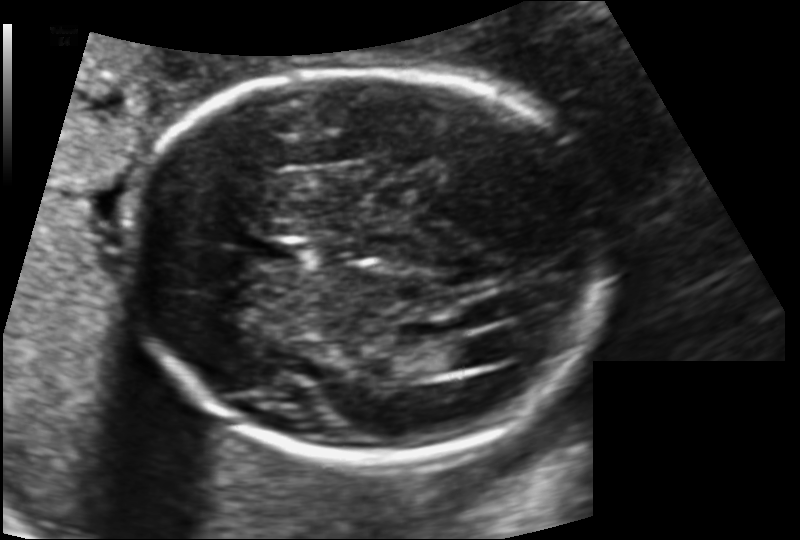
Fetal head ultrasound. Image width: 107.8 mm. Where is the cavum septum pellucidum?

CSP bounding box: [254,237,312,266]